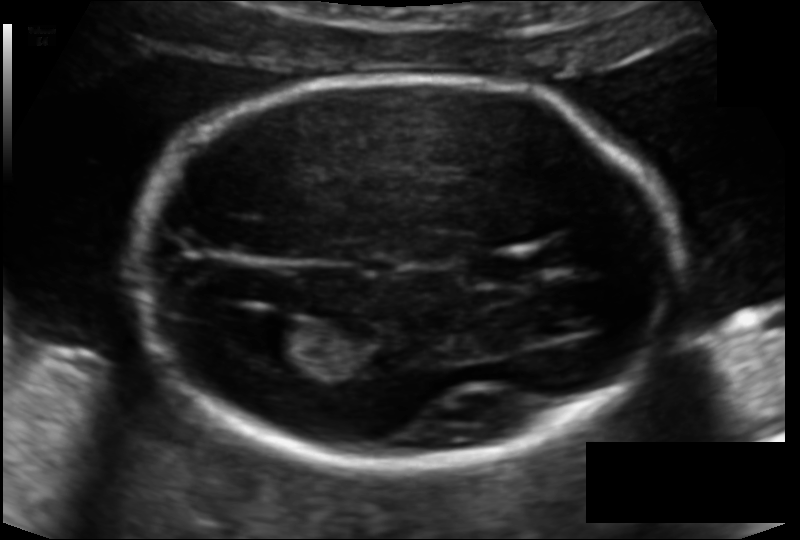
Fetal head ultrasound. Image width: 95.2 mm. Give [x1,y1,x2,y2] bounding boxes for each visible structure among: fetal head, CSP, LV.

Head: [128,76,681,462]
CSP: [466,246,547,290]
Lateral ventricle: [231,311,317,366]